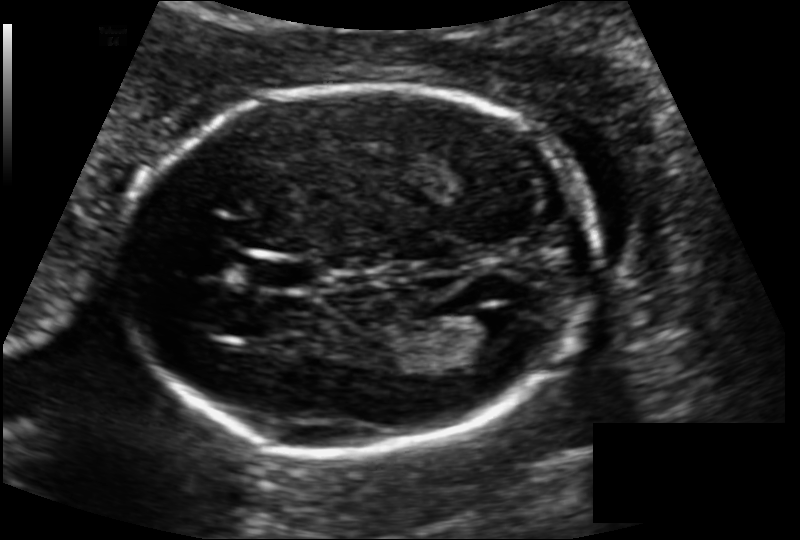
Fetal head ultrasound. Image width: 99.0 mm. Locate the lateral ventricle.

Lateral ventricle: [444,314,526,368]